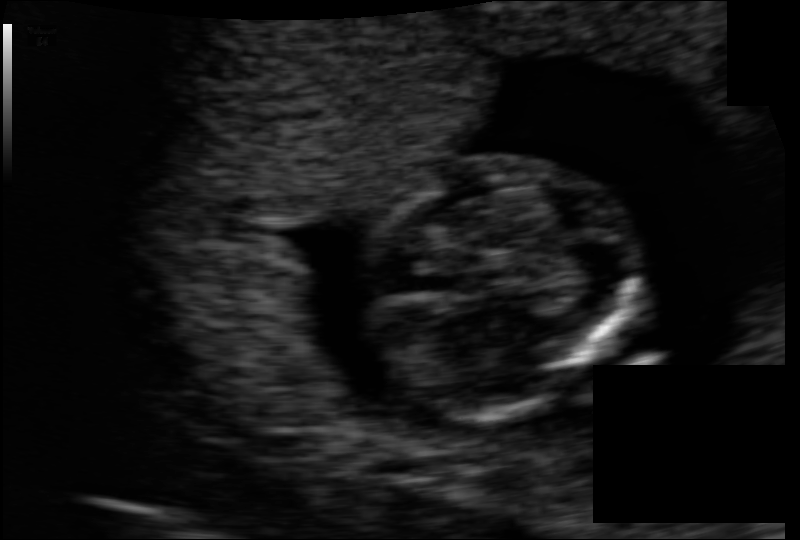
Fetal head ultrasound. Image width: 66.6 mm. Give [x1,y1,x2,y2] bounding boxes for each visible structure among: fetal head, CSP, LV.

Head: [361,153,629,415]